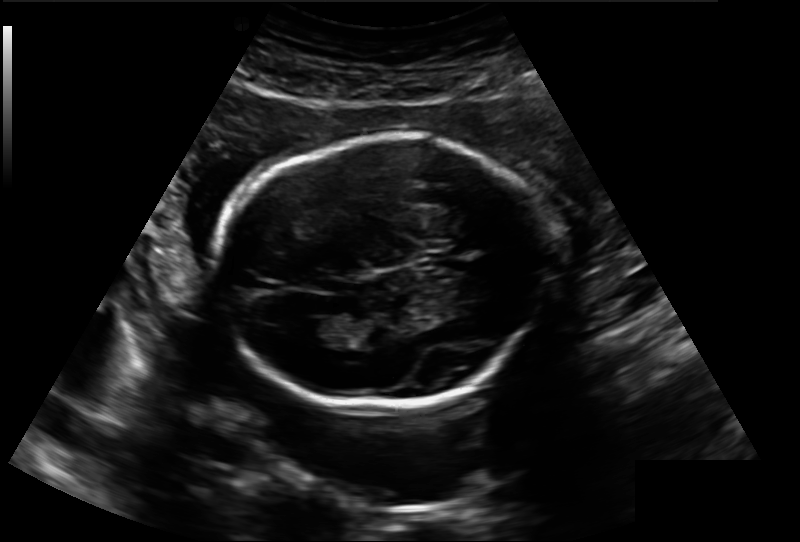
What is the fetal head circumference? Image width is 150.3 mm.

183.7 mm